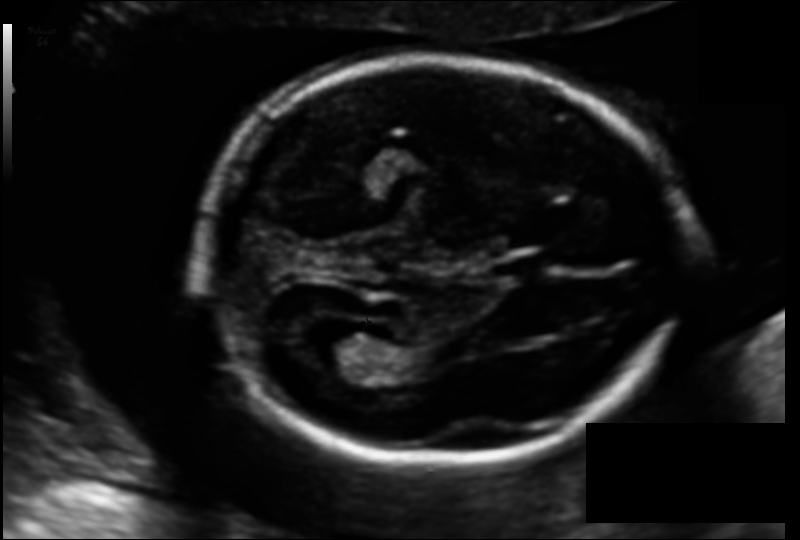
Fetal head ultrasound. Image width: 97.9 mm. Locate the fetal head.

Head: [198,60,687,464]